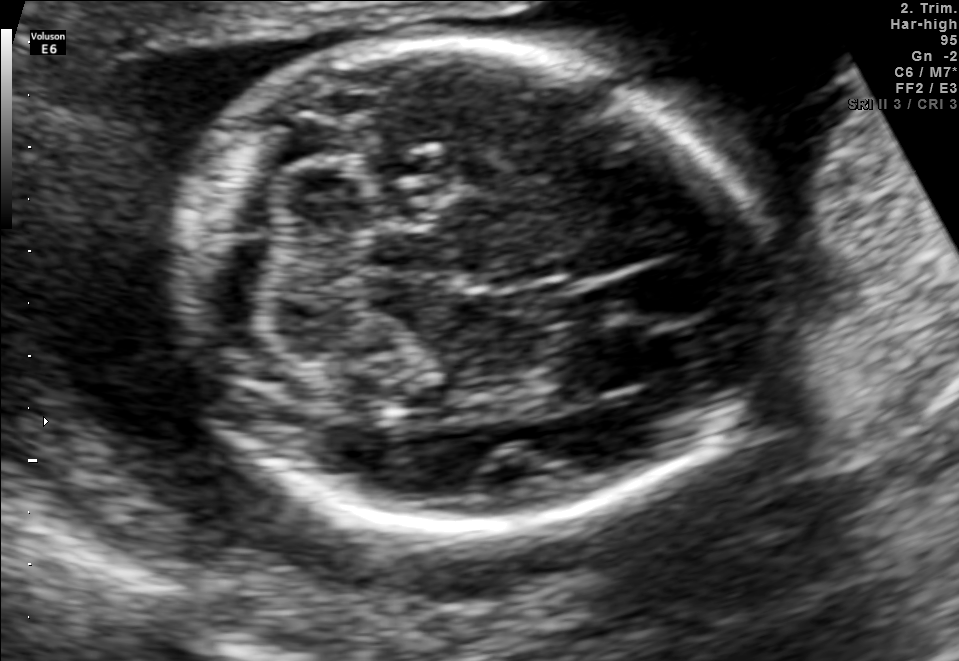
In this fetal brain, trans-cerebellum plane, give the bounding box of the fetal head.

[183,41,770,532]